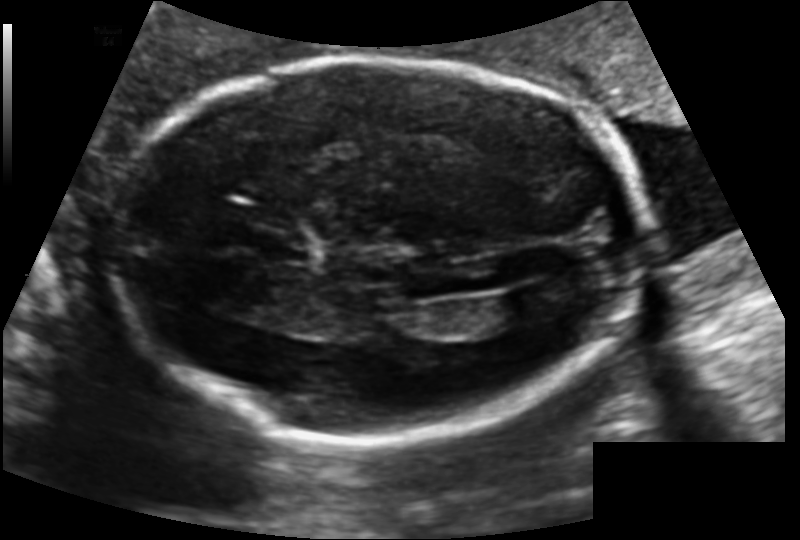
Fetal head ultrasound. Image width: 105.0 mm. Locate the fetal head.

Head: [112,56,650,440]